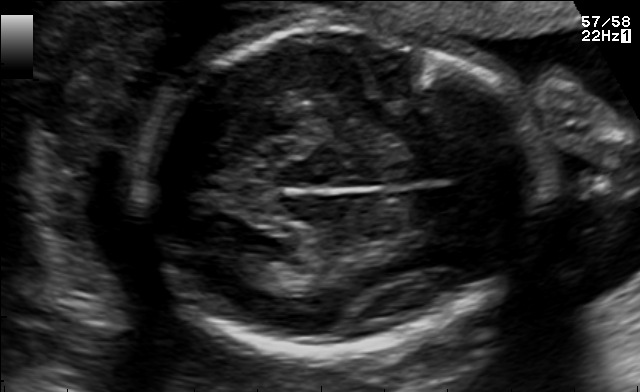
Fetal brain, trans-thalamic plane. Locate the fetal head and, if visible, the cavum septum pellucidum (CSP) and lateral ventricle (LV). Give bounding boxes as [x1,y1,x2,y2].

Head: [143,24,522,353]